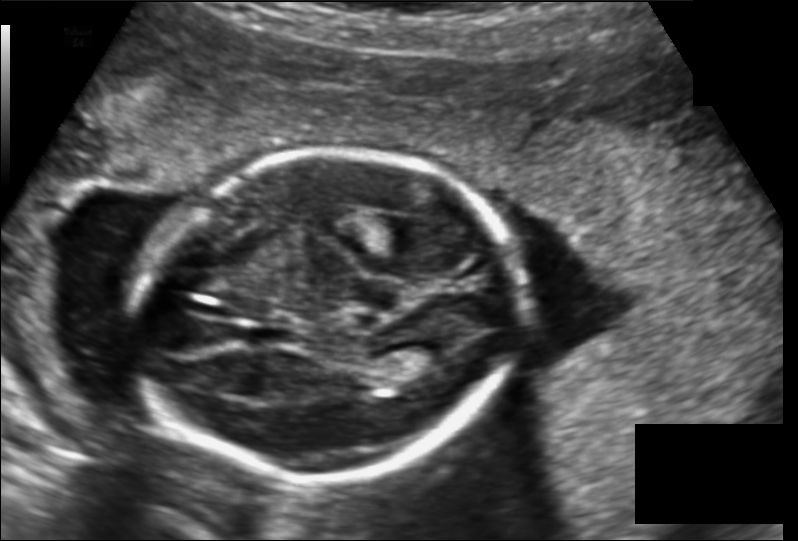
In this fetal head ultrasound, give the bounding box of the cavum septum pellucidum. Image width: 118.8 mm.

[250,324,294,346]